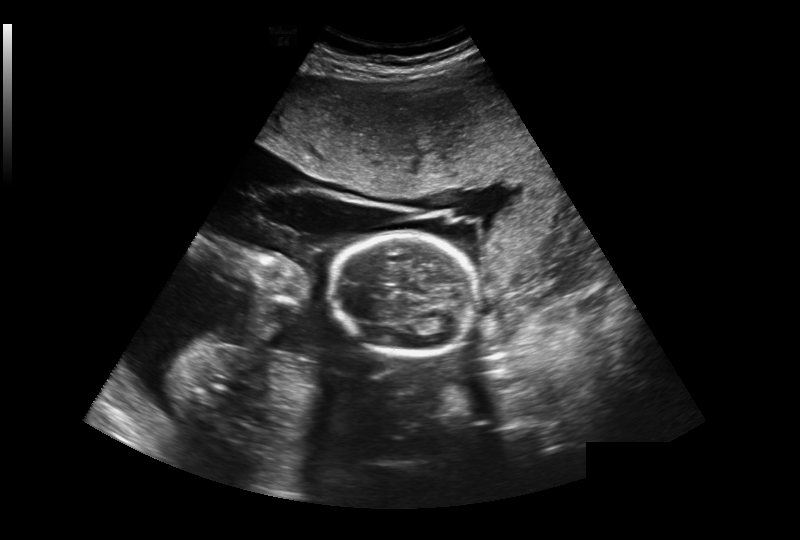
Fetal head ultrasound. Image width: 314.6 mm. Where is the lateral ventricle?

Lateral ventricle bounding box: [434,318,456,331]